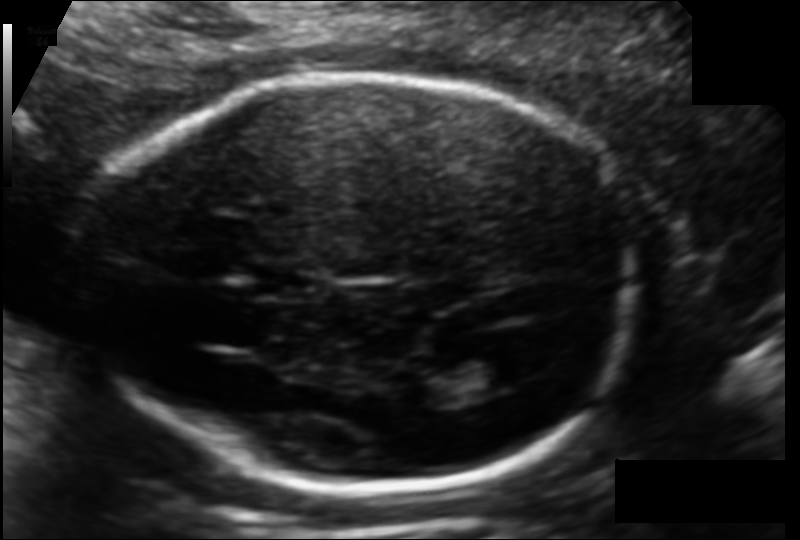
Fetal head ultrasound. Image width: 90.5 mm. Locate the fetal head and, if visible, the cavum septum pellucidum (CSP) and lateral ventricle (LV). Give bounding boxes as [x1,y1,x2,y2].

Head: [88,78,632,490]
CSP: [251,265,317,298]
Lateral ventricle: [450,344,524,403]